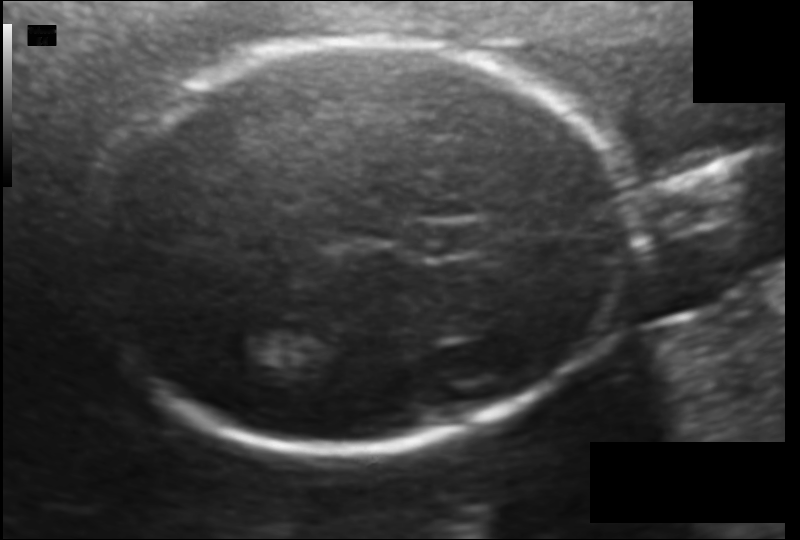
What is the fetal head circumference? Image width is 90.8 mm.

176.3 mm